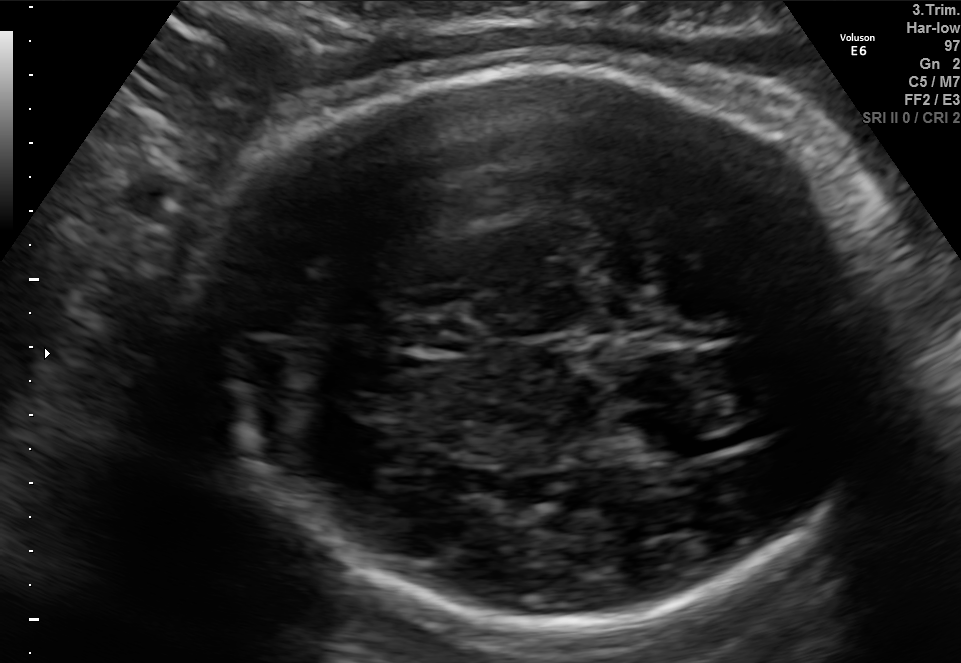
Fetal brain, trans-thalamic plane. Give [x1,y1,x2,y2] bounding boxes for each visible structure among: fetal head, CSP, LV.

Head: [202,62,883,627]
CSP: [402,321,476,352]
Lateral ventricle: [647,430,728,469]